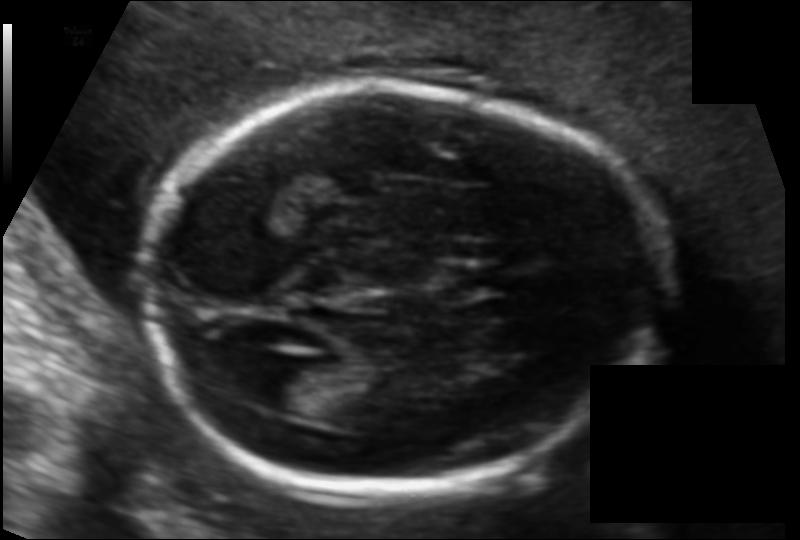
Estimate the fetal head circumference from this 2D ultrasound.

Head circumference: 165.6 mm (image width 88.8 mm).